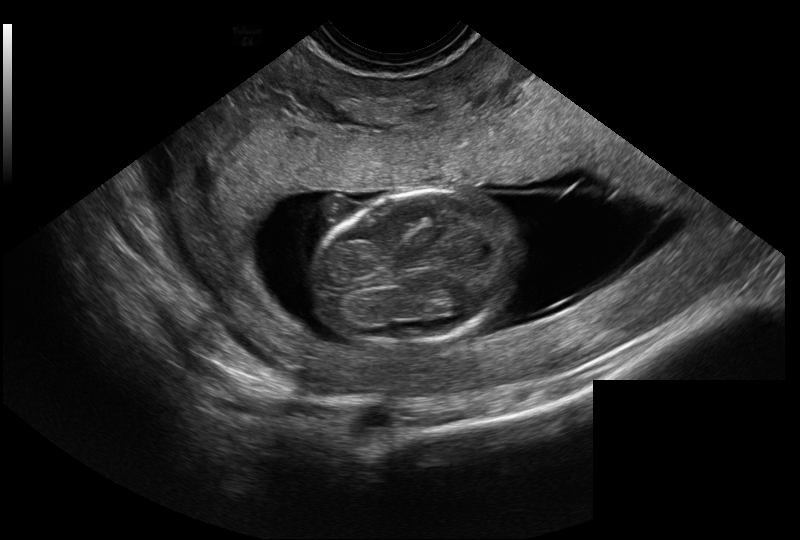
From this fetal ultrasound, estimate the head circumference (image width 102.5 mm).

Head circumference: 75.6 mm.